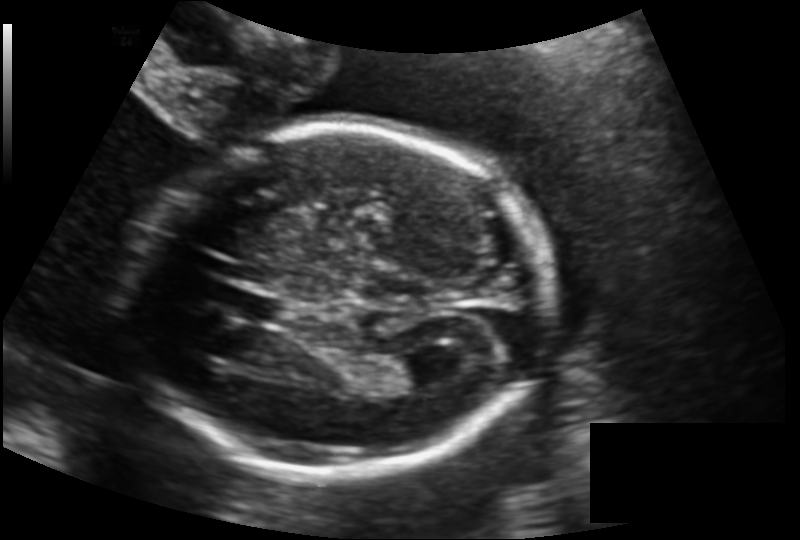
Measure the fetal head circumference shown in this ultrasound image. Image width: 117.2 mm.

Head circumference: 182.8 mm.